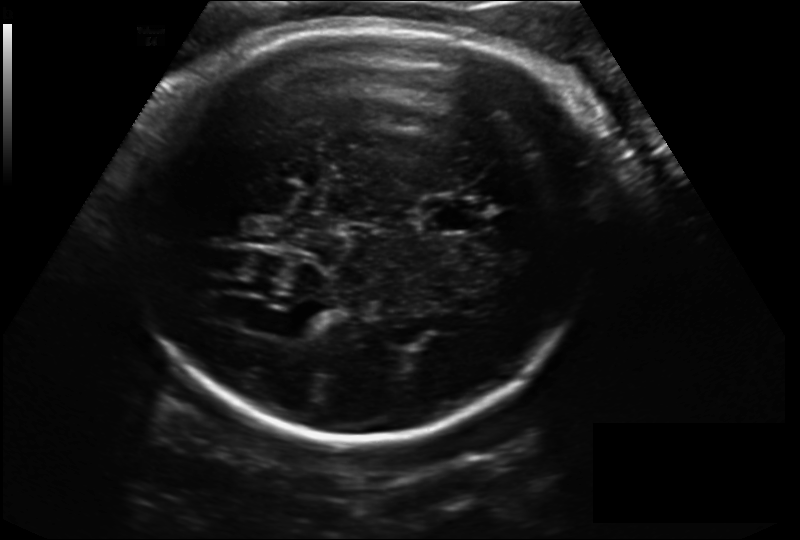
Fetal head ultrasound. Image width: 158.7 mm. Locate the cavum septum pellucidum.

CSP: [423,199,485,232]